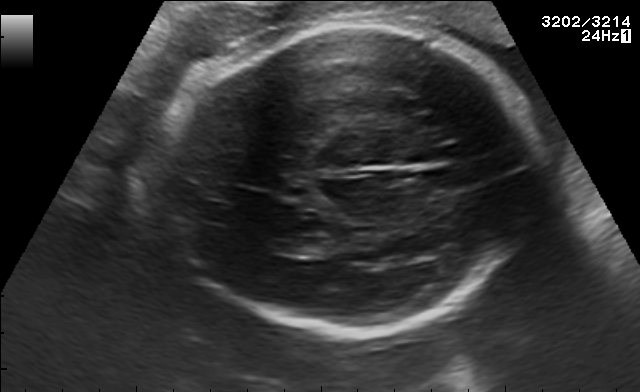
Fetal brain, trans-thalamic plane. Locate the fetal head.

Head: [157,23,535,337]